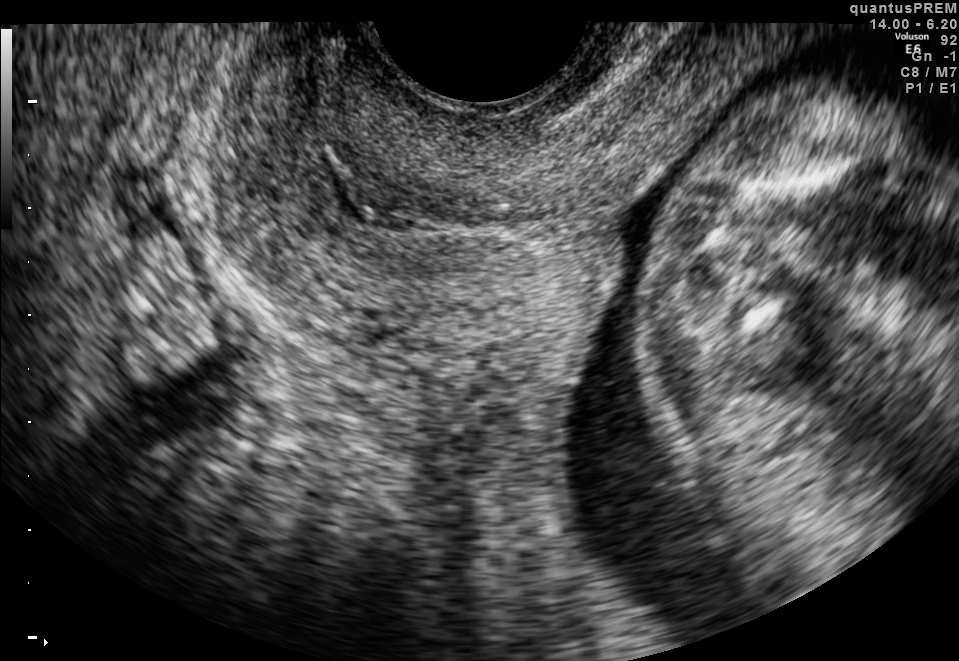
Classify this ultrasound image as one of these — fetal abdomen, fetal brain, fetal femur, fetal thorax, maternal cervix, or other. If it's fetal brain and one of the three standard brain planes (trans-thalamic, trans-cerebellum, trans-ventricular), name which.

Maternal cervix